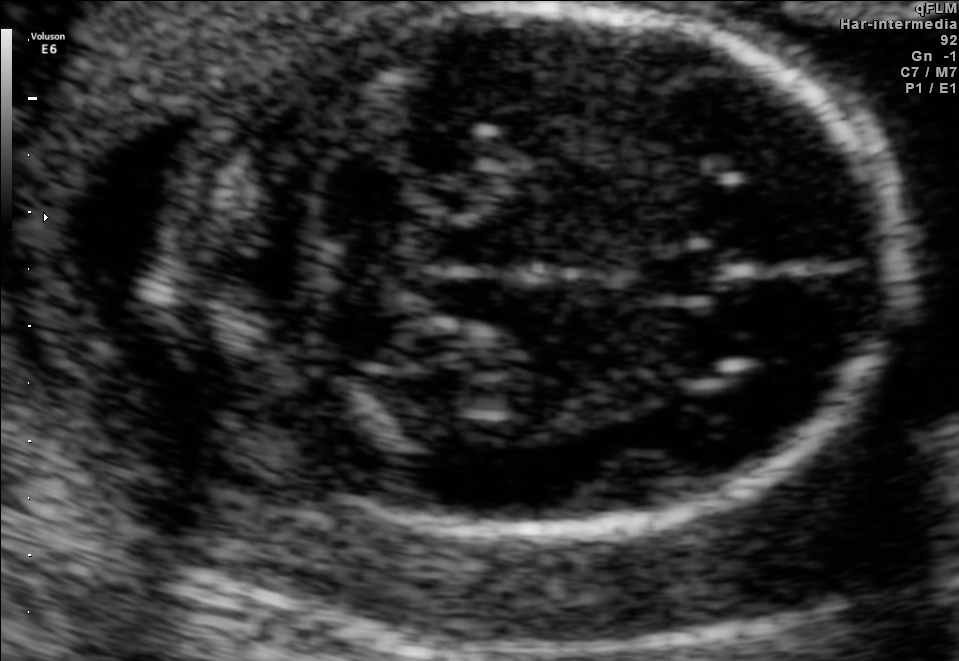
Fetal brain, trans-cerebellum plane. Where is the cavum septum pellucidum?

CSP bounding box: [628,243,722,309]